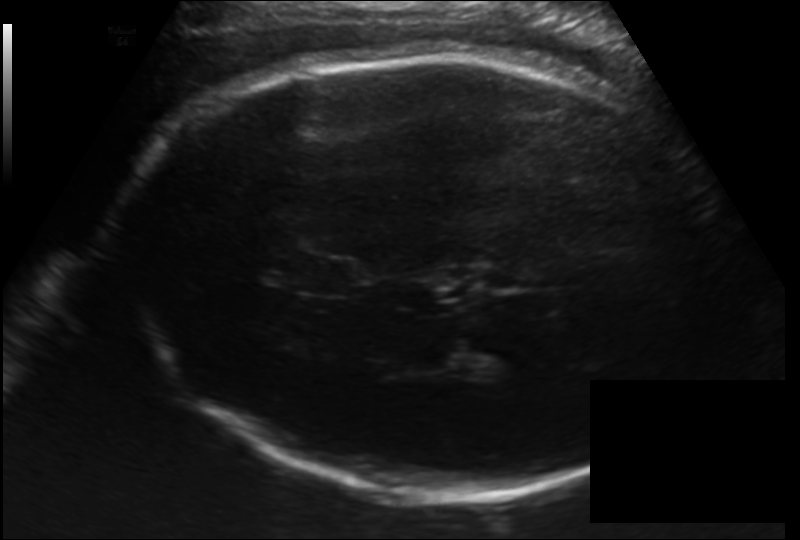
Fetal head ultrasound. Image width: 153.4 mm. Where is the fetal head?

Head bounding box: [118,51,727,497]